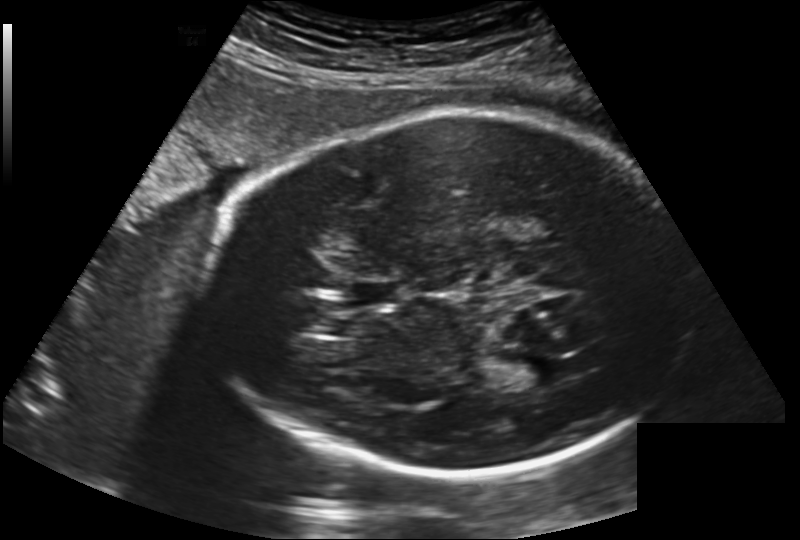
Fetal head ultrasound. Image width: 161.7 mm. Give [x1,y1,x2,y2] bounding boxes for each visible structure among: fetal head, CSP, LV.

Head: [207,111,685,476]
CSP: [352,279,401,308]
Lateral ventricle: [503,355,559,391]